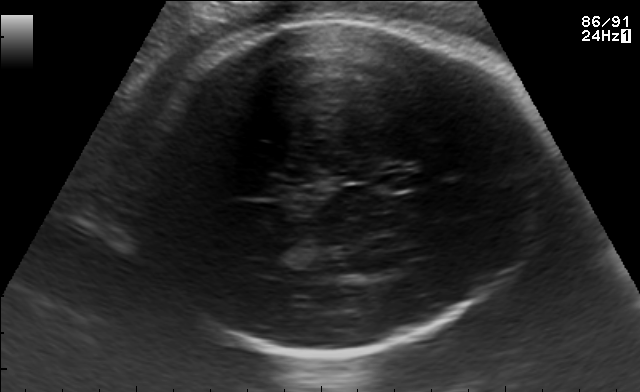
Fetal brain, trans-thalamic plane. Locate the fetal head.

Head: [118,21,545,353]